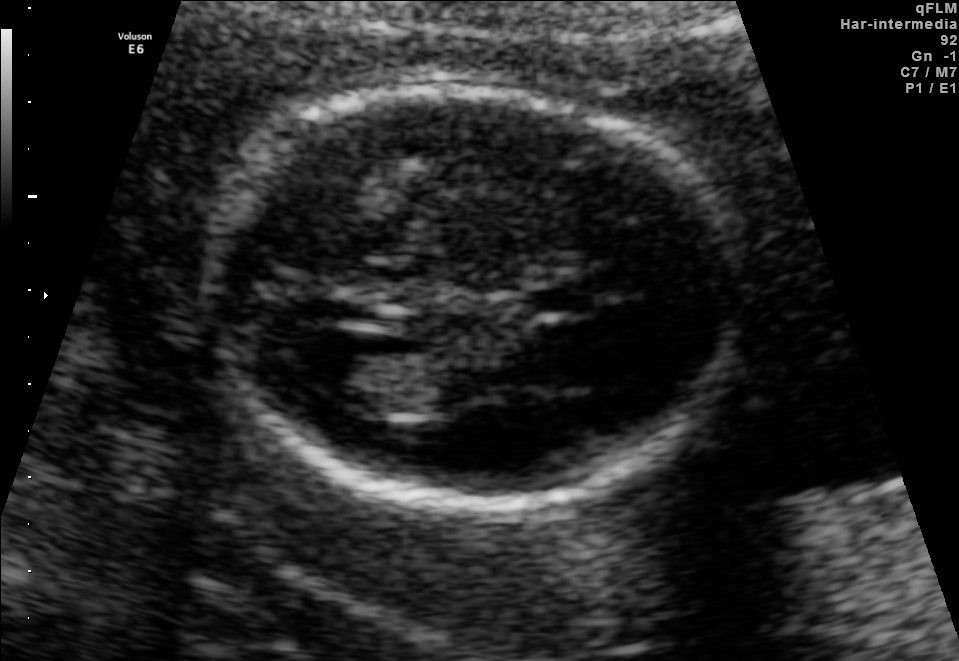
Which standard ultrasound plane is shown: fetal abdomen, fetal brain, fetal femur, fetal thorax, maternal cervix, or other? If it's fetal brain and one of the three standard brain planes (trans-thalamic, trans-cerebellum, trans-ventricular), name which.

Fetal brain (trans-ventricular plane)